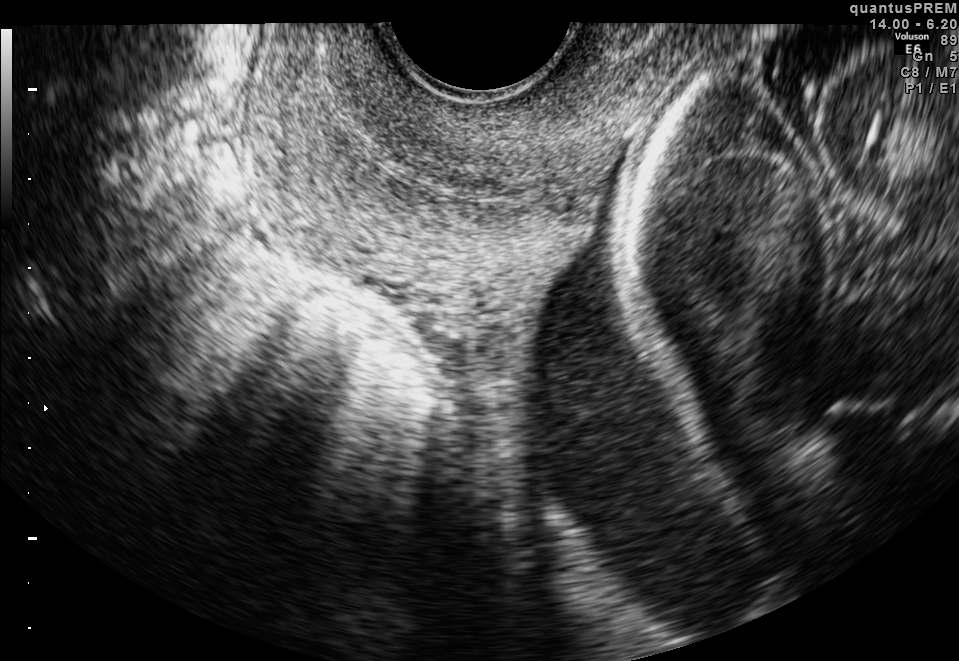
Classify this ultrasound image as one of these — fetal abdomen, fetal brain, fetal femur, fetal thorax, maternal cervix, or other. If it's fetal brain and one of the three standard brain planes (trans-thalamic, trans-cerebellum, trans-ventricular), name which.

Maternal cervix